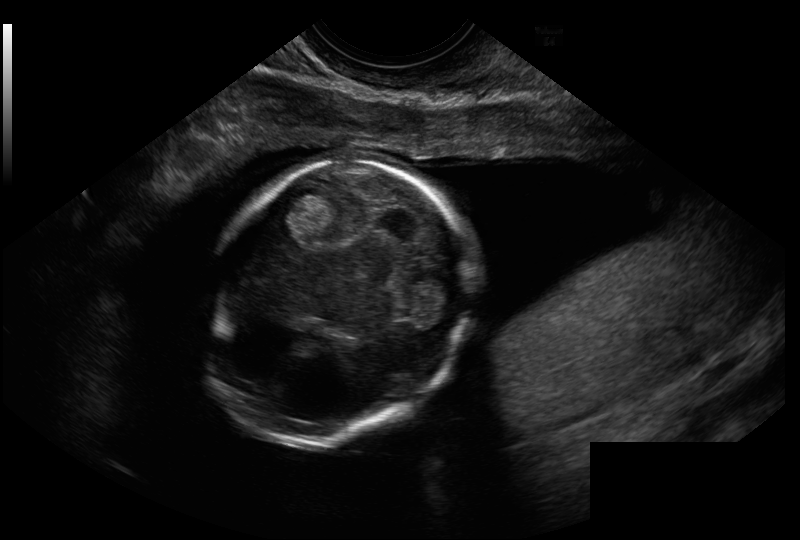
Fetal head ultrasound. Image width: 91.5 mm. Locate the fetal head and, if visible, the cavum septum pellucidum (CSP) and lateral ventricle (LV). Give bounding boxes as [x1,y1,x2,y2].

Head: [204,161,470,448]